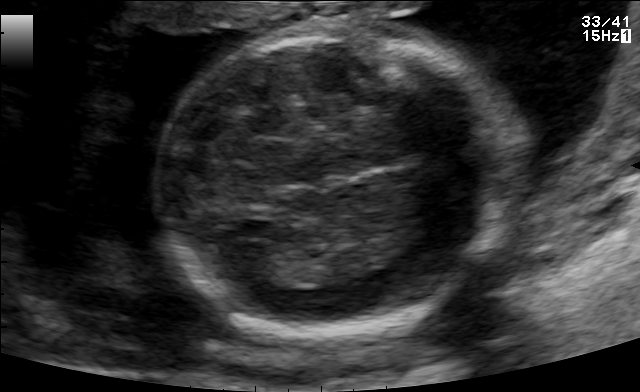
In this fetal brain, trans-thalamic plane, give bounding boxes for the head outline, cavum septum pellucidum (CSP), and lateral ventricle (LV), where visible.

Head: [163,27,503,337]